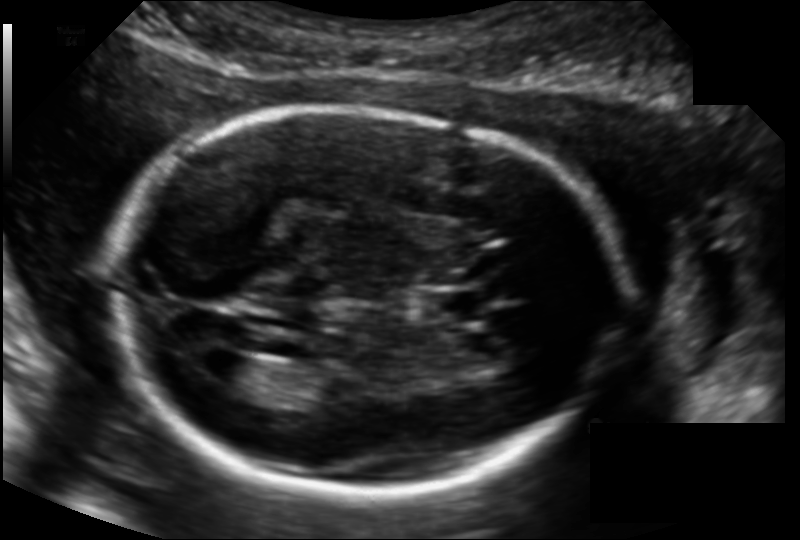
Fetal head ultrasound. Image width: 107.7 mm. Where is the fetal head?

Head bounding box: [108,108,617,493]